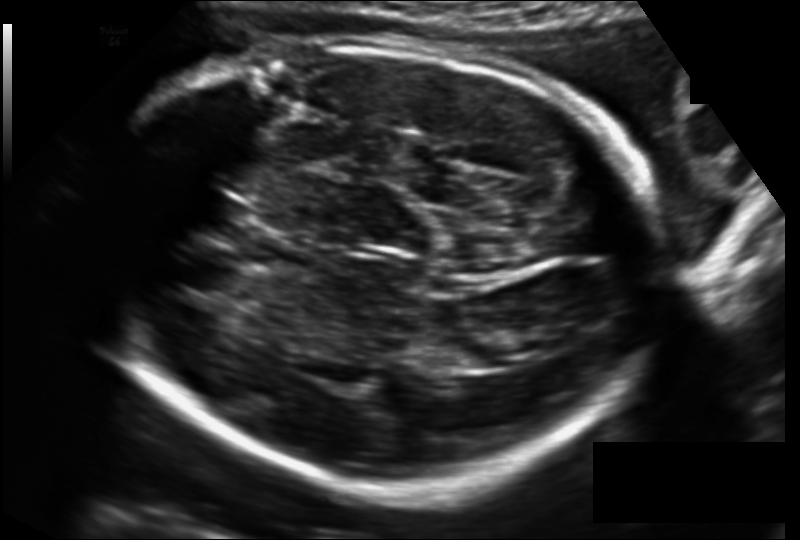
Fetal head ultrasound. Image width: 133.8 mm. Locate the fetal head and, if visible, the cavum septum pellucidum (CSP) and lateral ventricle (LV). Give bounding boxes as [x1,y1,x2,y2].

Head: [98,40,660,489]